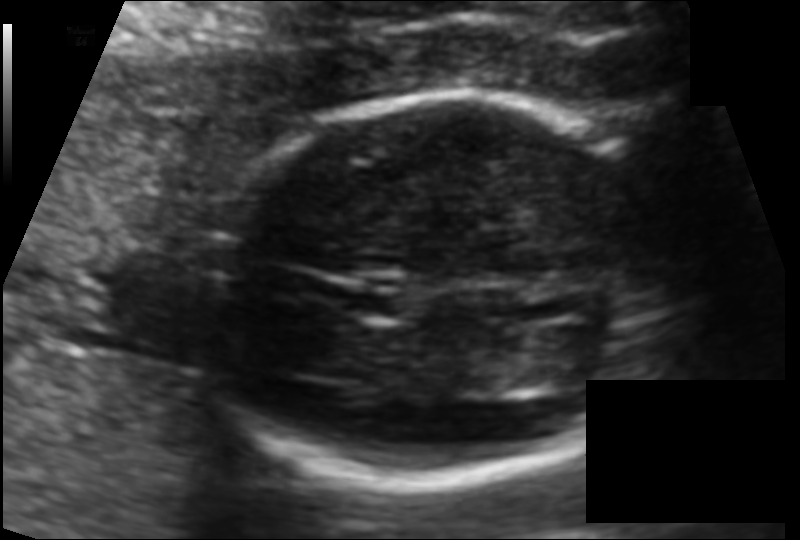
What is the fetal head circumference? Image width is 80.0 mm.

142.2 mm